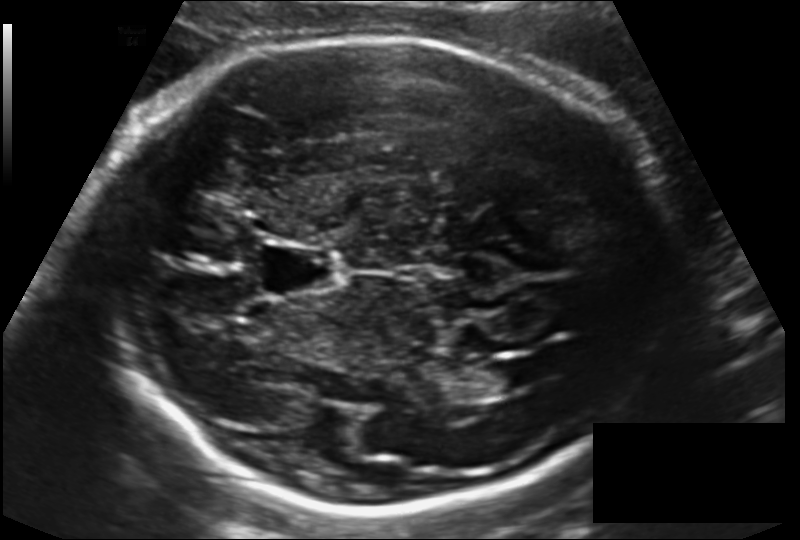
In this fetal head ultrasound, give the bounding box of the cavum septum pellucidum. Image width: 123.9 mm.

[259,245,341,294]